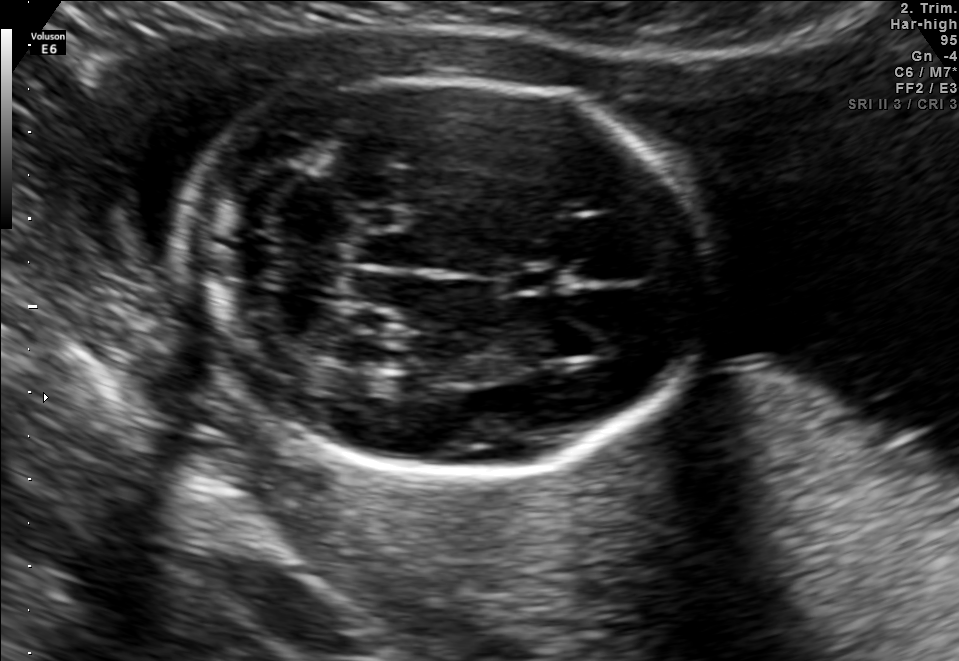
In this fetal brain, trans-cerebellum plane, give bounding boxes for the head outline, cavum septum pellucidum (CSP), and lateral ventricle (LV), where visible.

Head: [184,78,711,477]
CSP: [504,262,564,298]